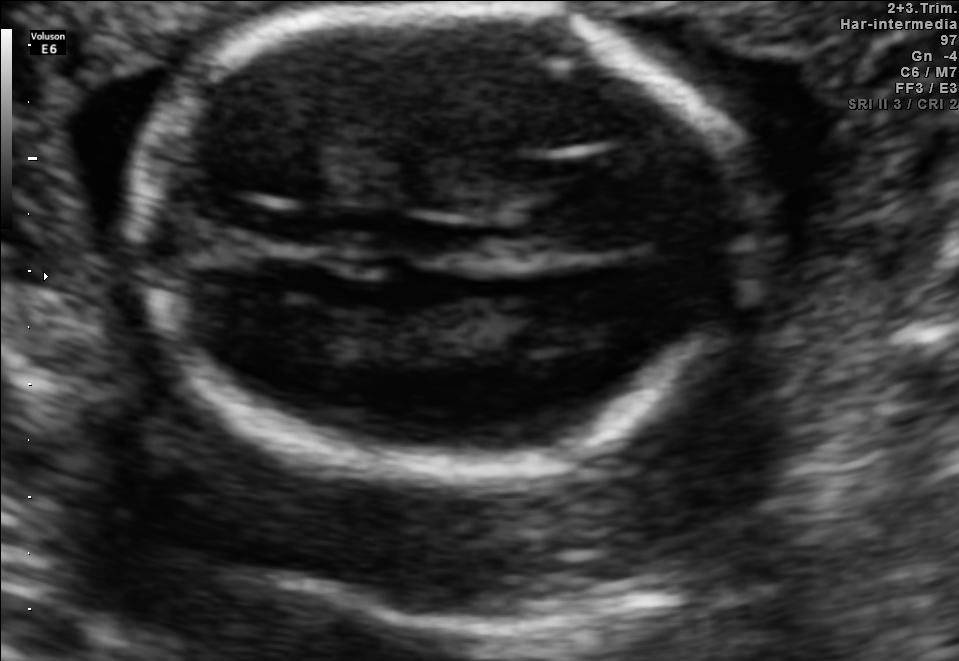
Fetal brain, trans-thalamic plane. Give [x1,y1,x2,y2] bounding boxes for each visible structure among: fetal head, CSP, LV.

Head: [134,9,765,480]
CSP: [251,203,338,247]